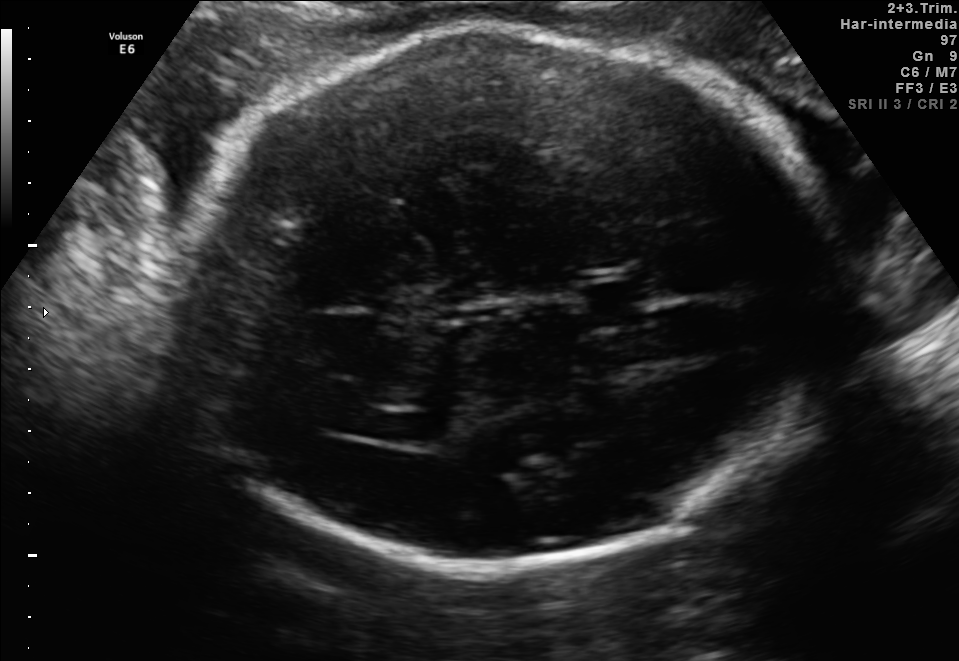
Fetal brain, trans-ventricular plane. Locate the cavum septum pellucidum.

CSP: [566,267,680,335]